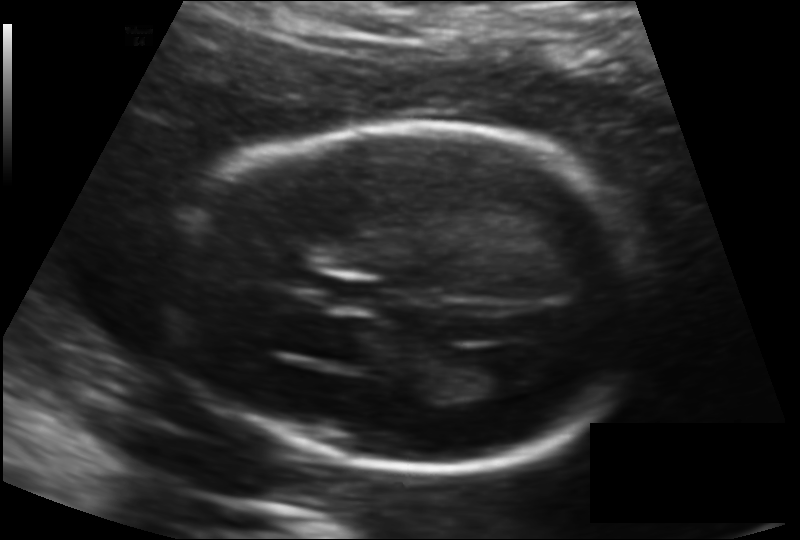
In this fetal head ultrasound, give the bounding box of the cavum septum pellucidum. Image width: 108.1 mm.

[331,278,386,313]